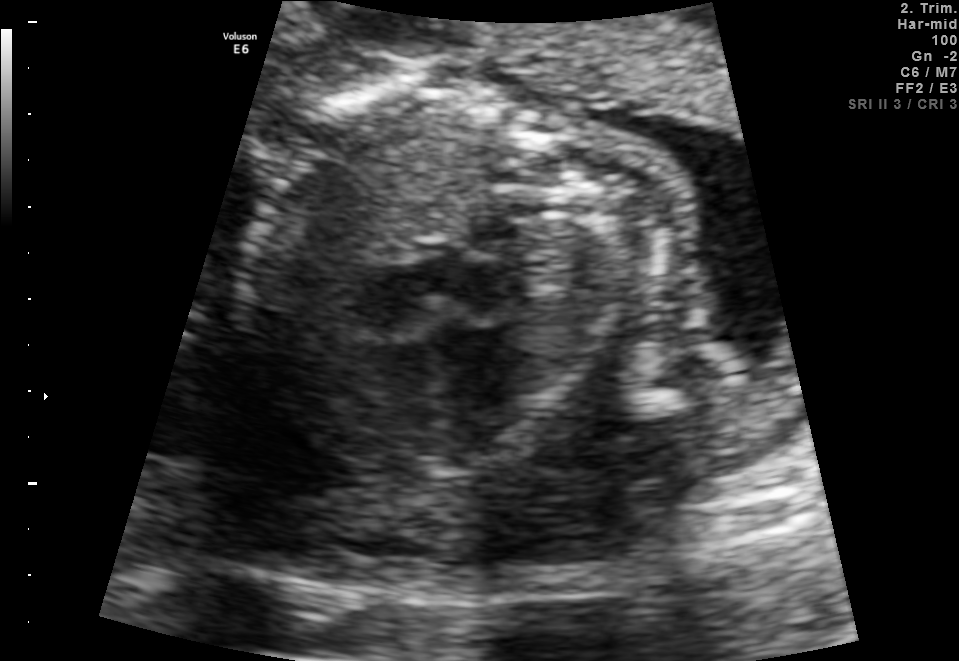
Classify this ultrasound image as one of these — fetal abdomen, fetal brain, fetal femur, fetal thorax, maternal cervix, or other. If it's fetal brain and one of the three standard brain planes (trans-thalamic, trans-cerebellum, trans-ventricular), name which.

Fetal thorax